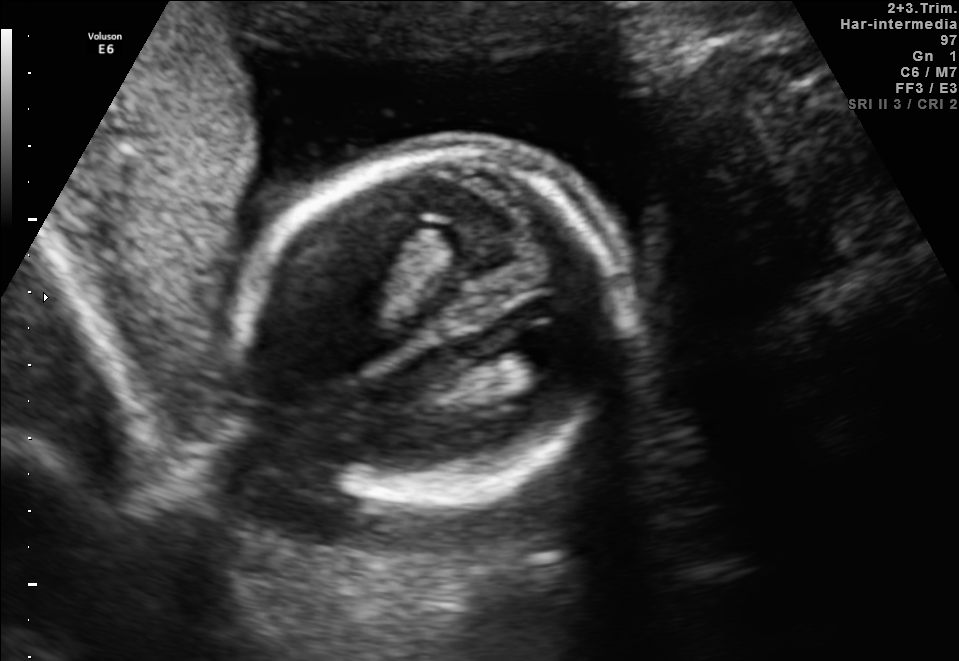
Fetal brain, trans-ventricular plane. Locate the fetal head.

Head: [228,134,653,513]